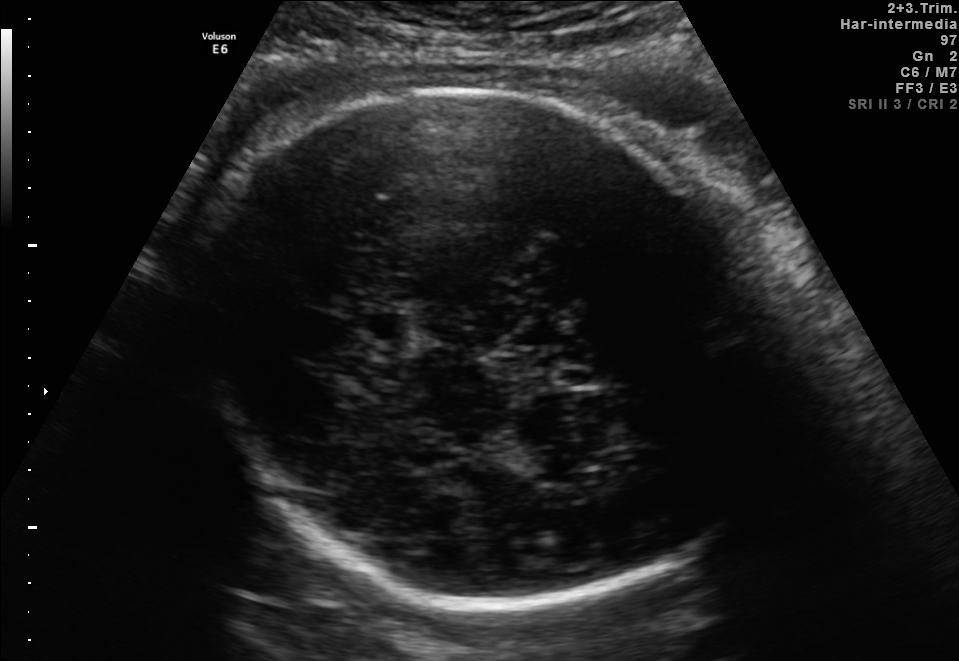
Fetal brain, trans-thalamic plane. Where is the cavum septum pellucidum?

CSP bounding box: [349,303,411,348]